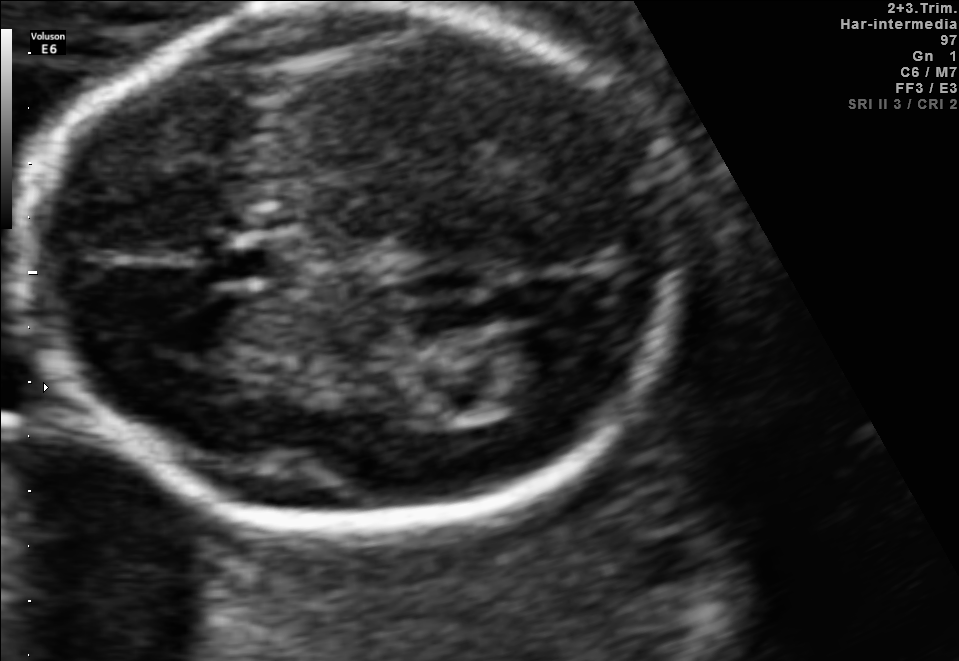
Fetal brain, trans-thalamic plane. Give [x1,y1,x2,y2] bounding boxes for each visible structure among: fetal head, CSP, LV.

Head: [16,3,687,546]
CSP: [204,233,303,287]
Lateral ventricle: [475,326,581,410]